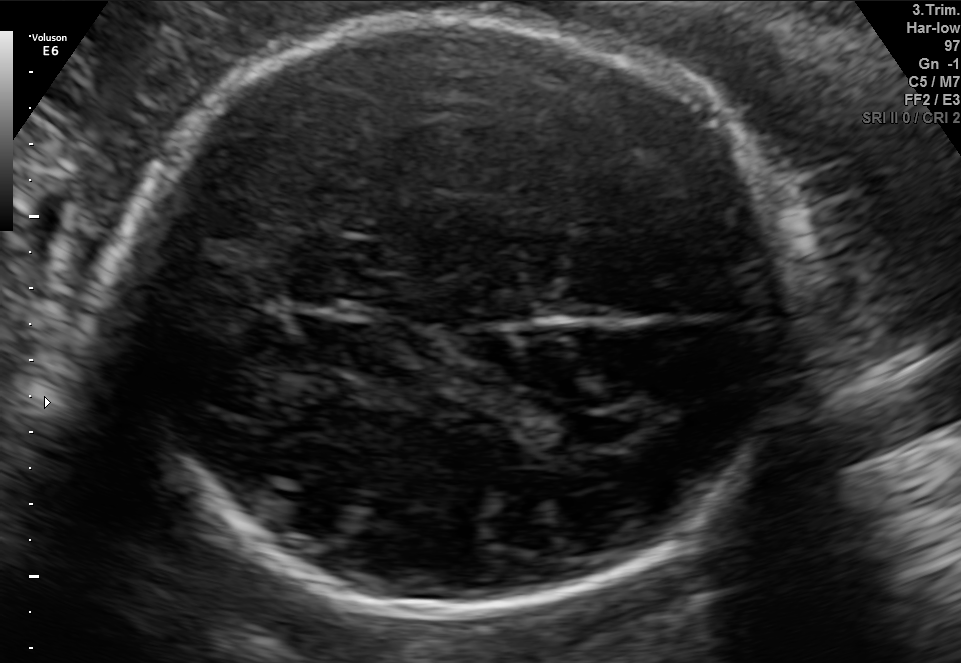
Fetal brain, trans-thalamic plane. Give [x1,y1,x2,y2] bounding boxes for each visible structure among: fetal head, CSP, LV.

Head: [131,14,800,627]